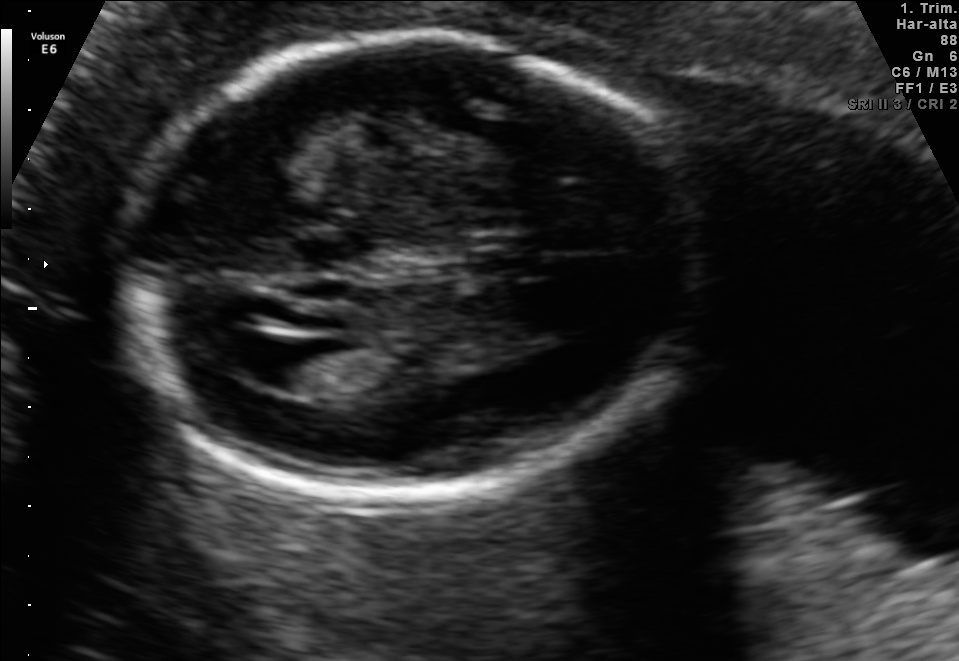
Fetal brain, trans-ventricular plane. Locate the lateral ventricle.

Lateral ventricle: [228,327,322,393]